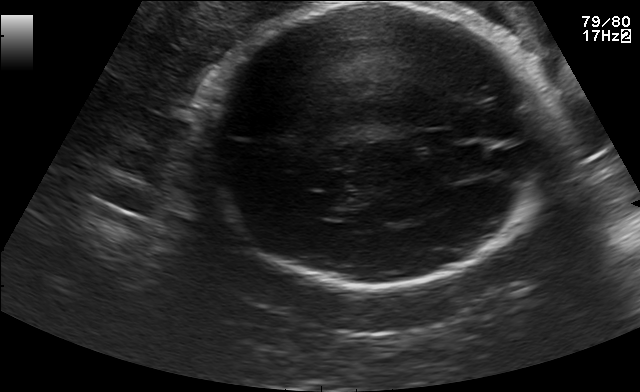
In this fetal brain, trans-thalamic plane, give bounding boxes for the head outline, cavum septum pellucidum (CSP), and lateral ventricle (LV), where visible.

Head: [198,3,547,288]